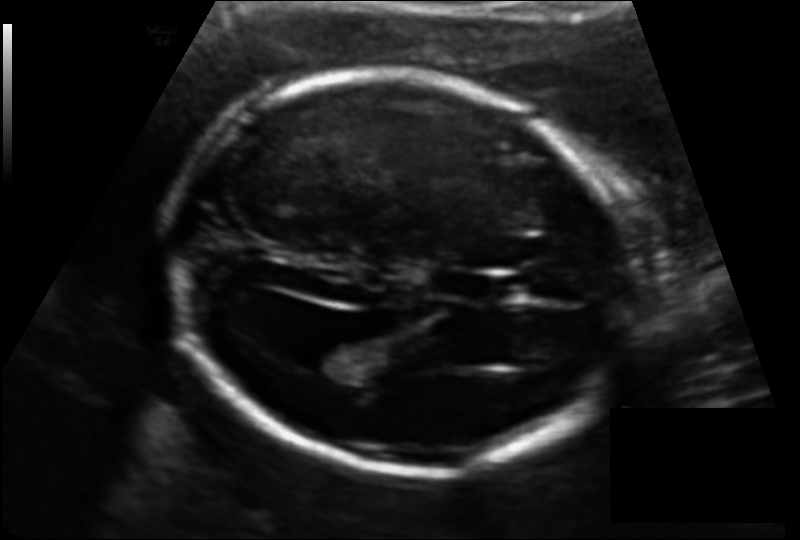
Estimate the fetal head circumference from this 2D ultrasound.

Head circumference: 184.5 mm (image width 104.7 mm).